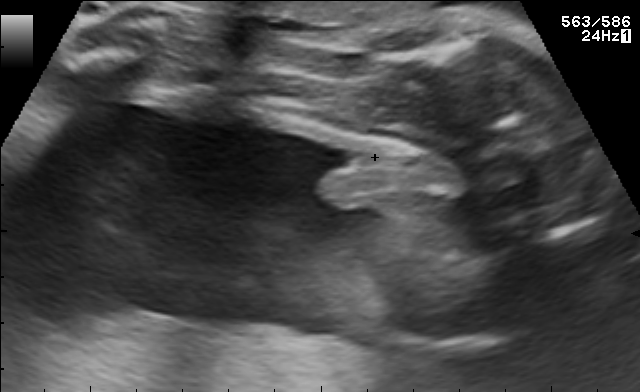
Which standard ultrasound plane is shown: fetal abdomen, fetal brain, fetal femur, fetal thorax, maternal cervix, or other? If it's fetal brain and one of the three standard brain planes (trans-thalamic, trans-cerebellum, trans-ventricular), name which.

Other